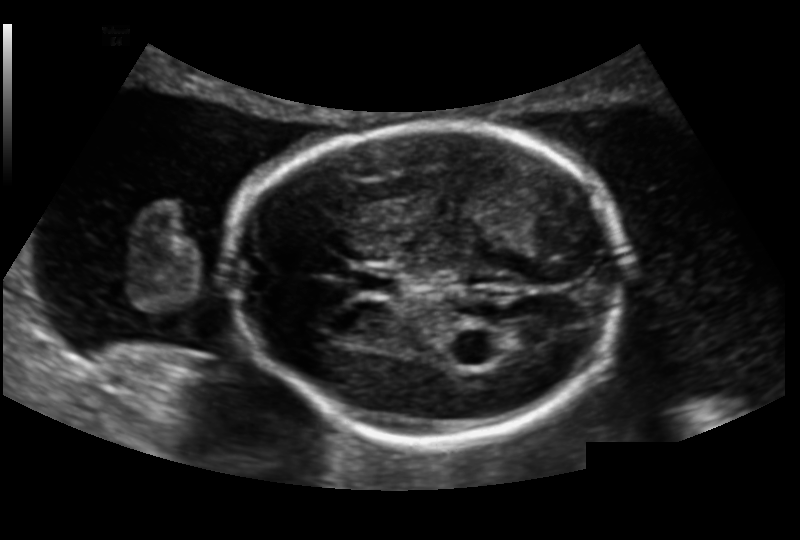
Fetal head ultrasound. Image width: 121.1 mm. Locate the lateral ventricle.

Lateral ventricle: [496,318,553,355]